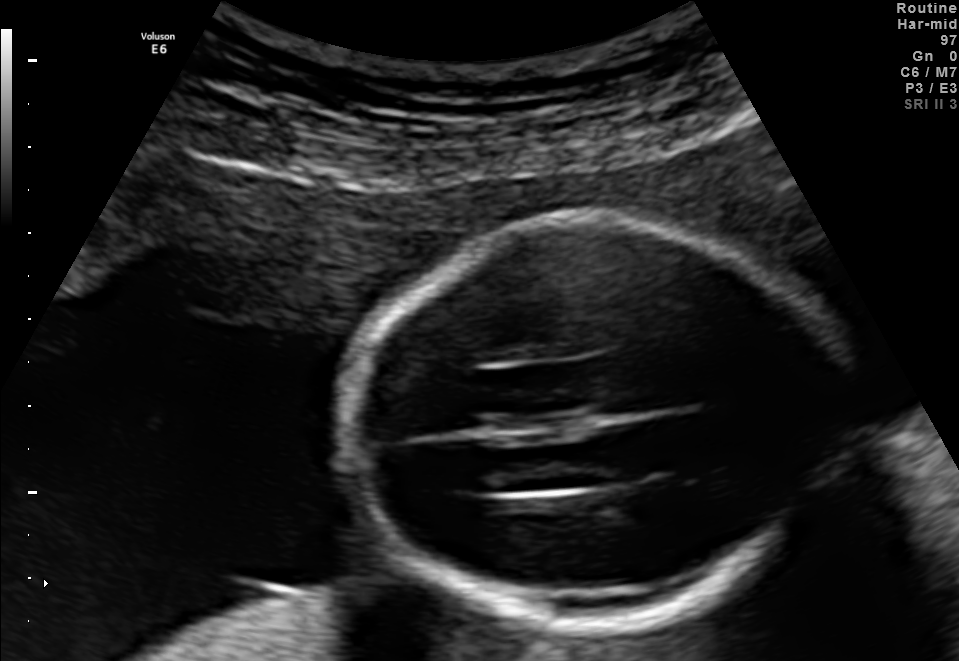
Fetal brain, trans-thalamic plane. Locate the fetal head and, if visible, the cavum septum pellucidum (CSP) and lateral ventricle (LV). Give bounding boxes as [x1,y1,x2,y2].

Head: [340,215,845,624]